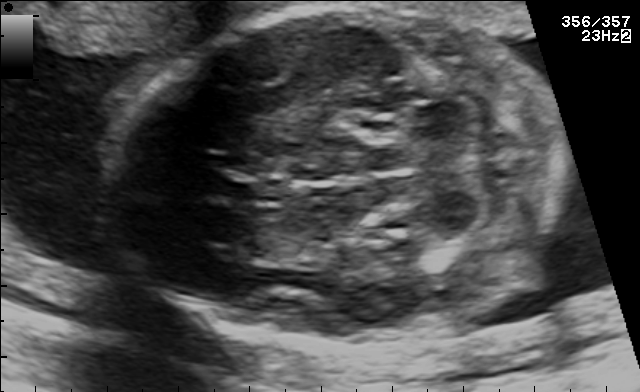
Fetal brain, trans-cerebellum plane. Locate the fetal head and, if visible, the cavum septum pellucidum (CSP) and lateral ventricle (LV). Give bounding boxes as [x1,y1,x2,y2].

Head: [108,11,564,339]
CSP: [227,176,282,206]